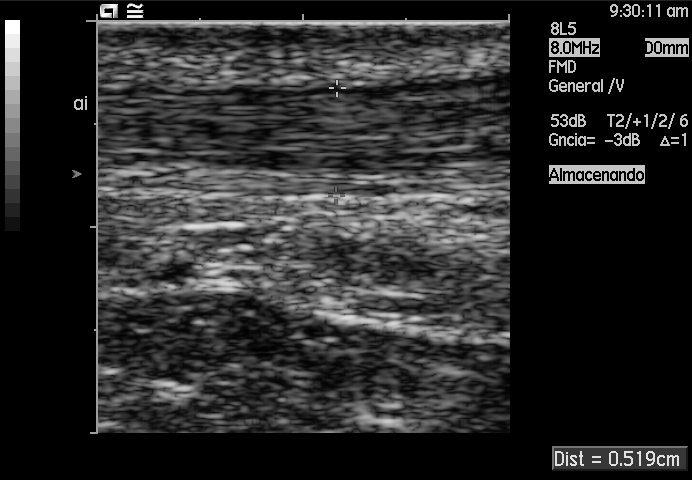
Which standard ultrasound plane is shown: fetal abdomen, fetal brain, fetal femur, fetal thorax, maternal cervix, or other? If it's fetal brain and one of the three standard brain planes (trans-thalamic, trans-cerebellum, trans-ventricular), name which.

Other